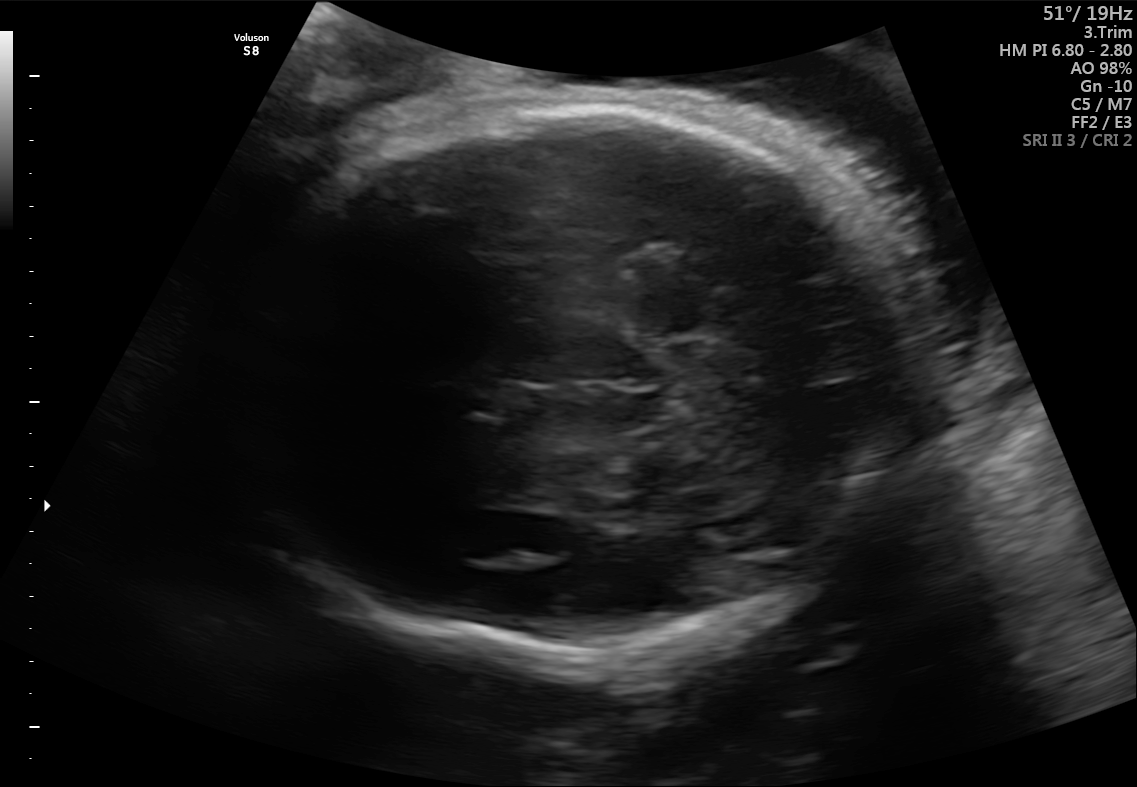
Fetal brain, trans-thalamic plane. Give [x1,y1,x2,y2] bounding boxes for each visible structure among: fetal head, CSP, LV.

Head: [210,98,934,656]